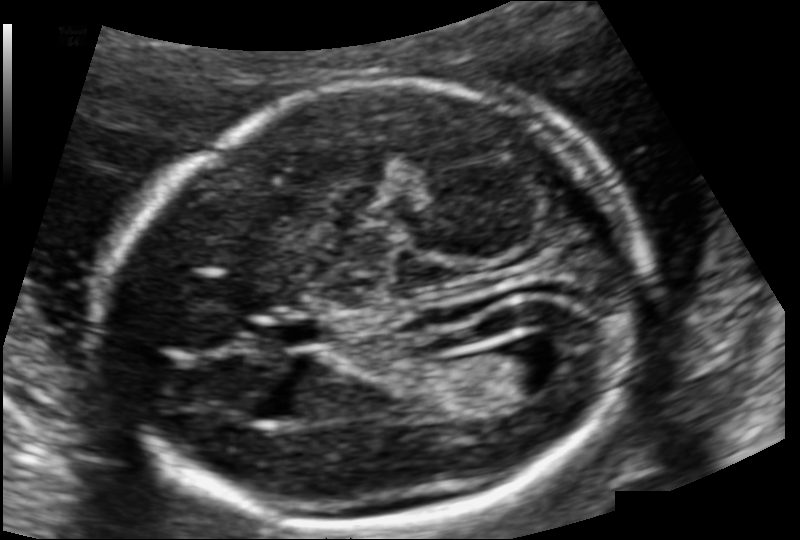
Fetal head ultrasound. Image width: 89.0 mm. Where is the fetal head?

Head bounding box: [111,83,641,530]